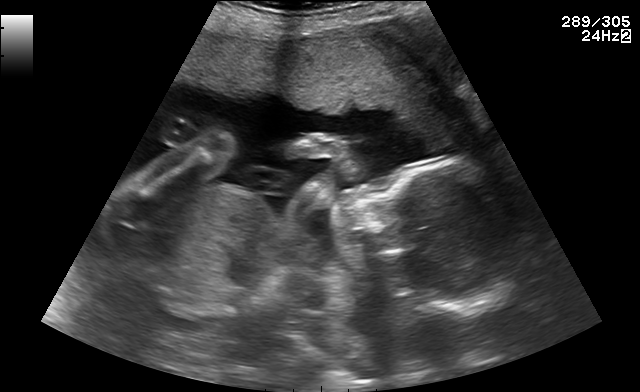
Identify the standard plane in this ultrasound image: fetal abdomen, fetal brain, fetal femur, fetal thorax, maternal cervix, or other. If it's fetal brain and one of the three standard brain planes (trans-thalamic, trans-cerebellum, trans-ventricular), name which.

Other